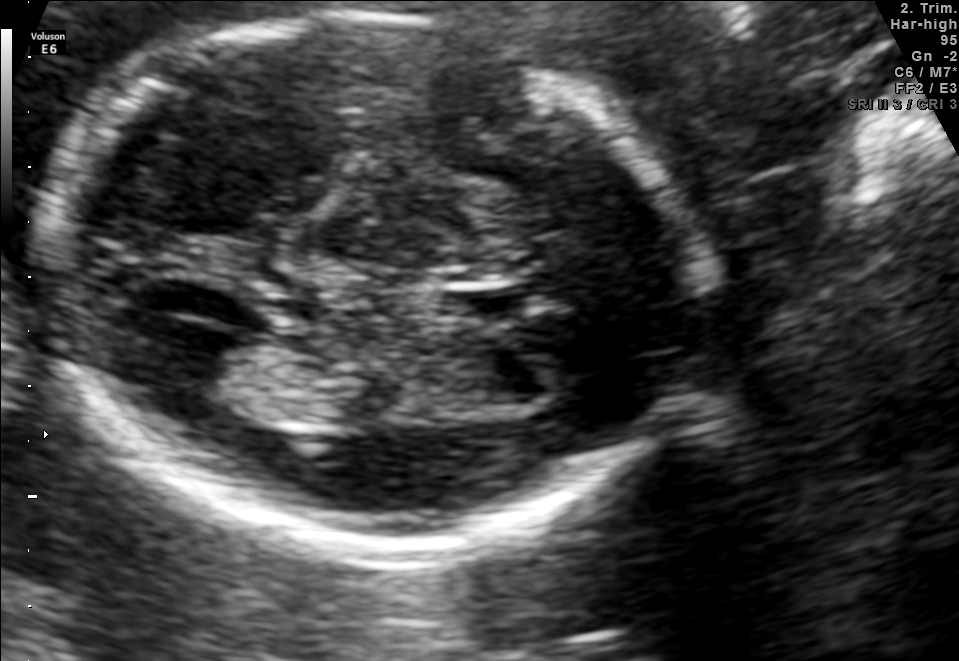
In this fetal brain, trans-thalamic plane, give bounding boxes for the head outline, cavum septum pellucidum (CSP), and lateral ventricle (LV), where visible.

Head: [38,17,703,550]
CSP: [450,283,542,319]
Lateral ventricle: [150,320,276,418]